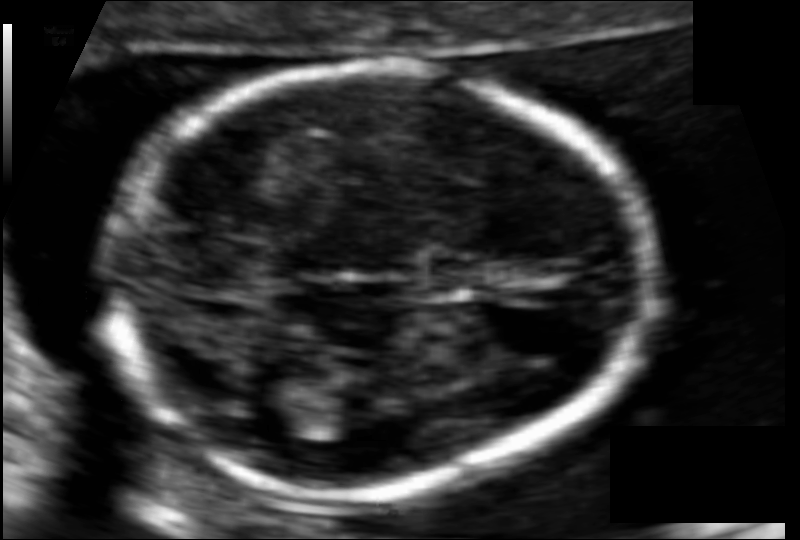
Fetal head ultrasound. Image width: 67.6 mm. Locate the fetal head and, if visible, the cavum septum pellucidum (CSP) and lateral ventricle (LV). Give bounding boxes as [x1,y1,x2,y2].

Head: [105,67,645,501]